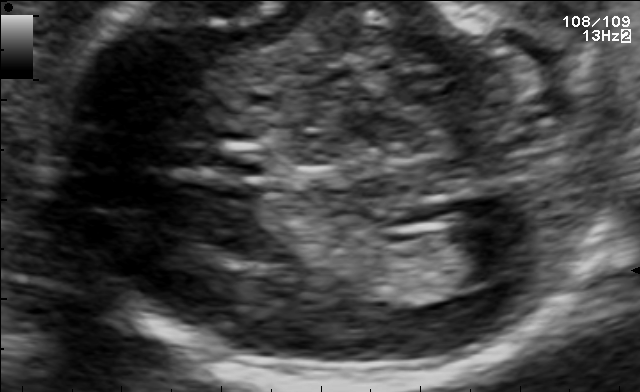
In this fetal brain, trans-ventricular plane, give the bounding box of the cavum septum pellucidum.

[164,134,276,192]